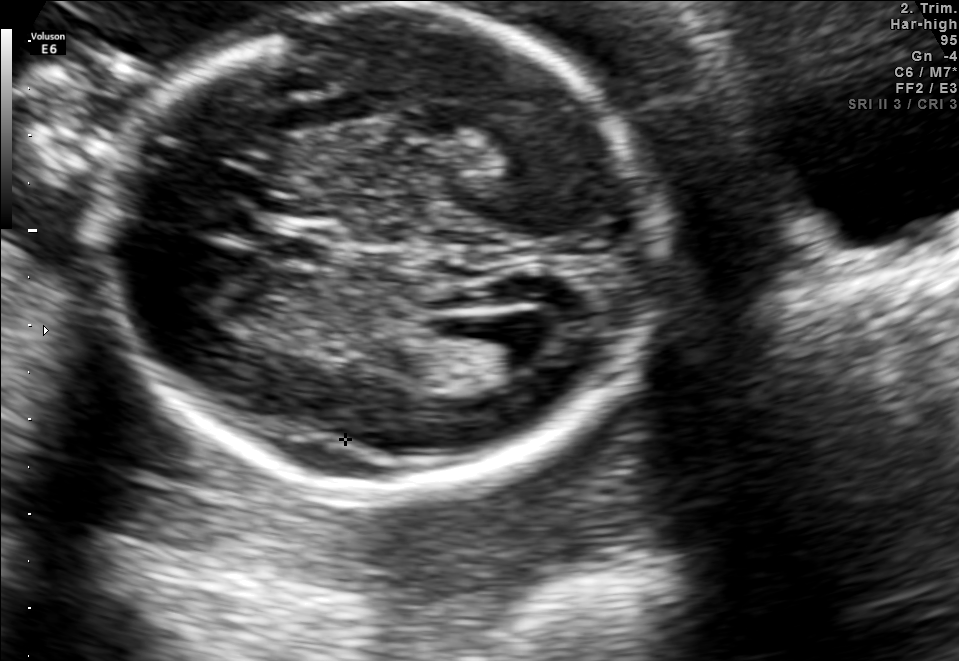
Fetal brain, trans-ventricular plane. Locate the lateral ventricle.

Lateral ventricle: [465,300,565,382]